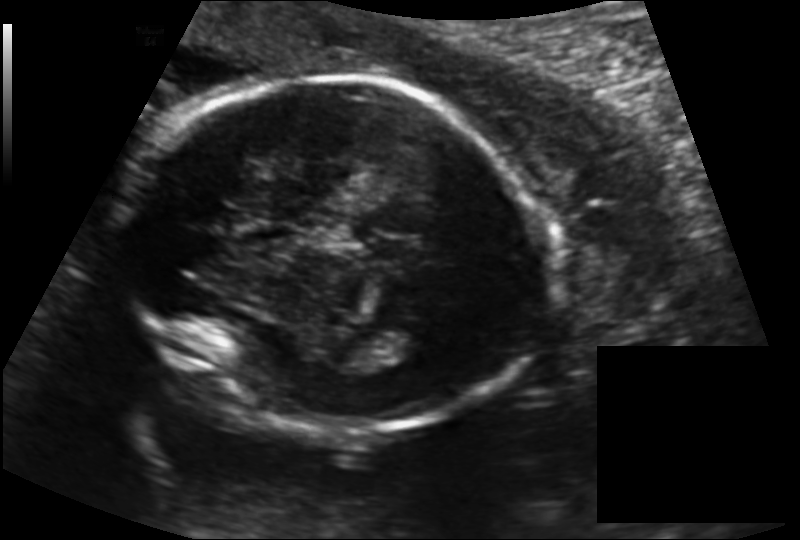
From this fetal ultrasound, estimate the head circumference (image width 116.1 mm).

Head circumference: 187.2 mm.